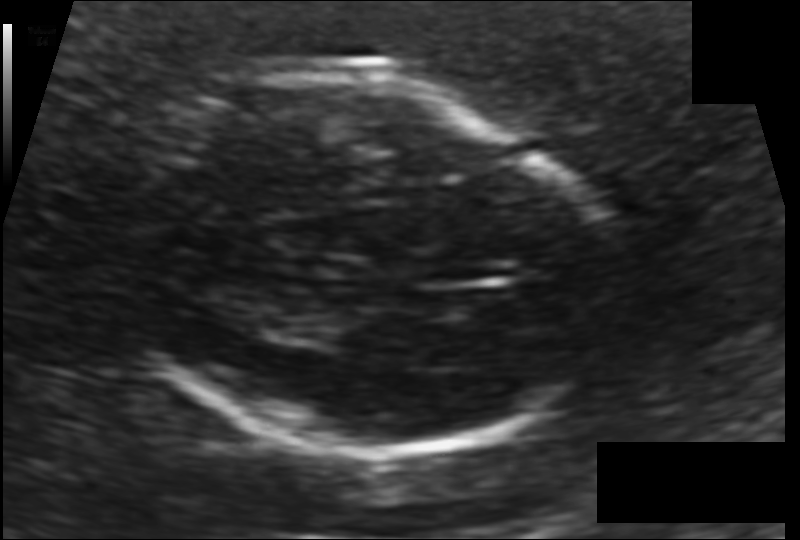
In this fetal head ultrasound, give bounding boxes for the head outline, cavum septum pellucidum (CSP), and lateral ventricle (LV), where visible. Image width: 105.5 mm.

Head: [113,78,608,452]